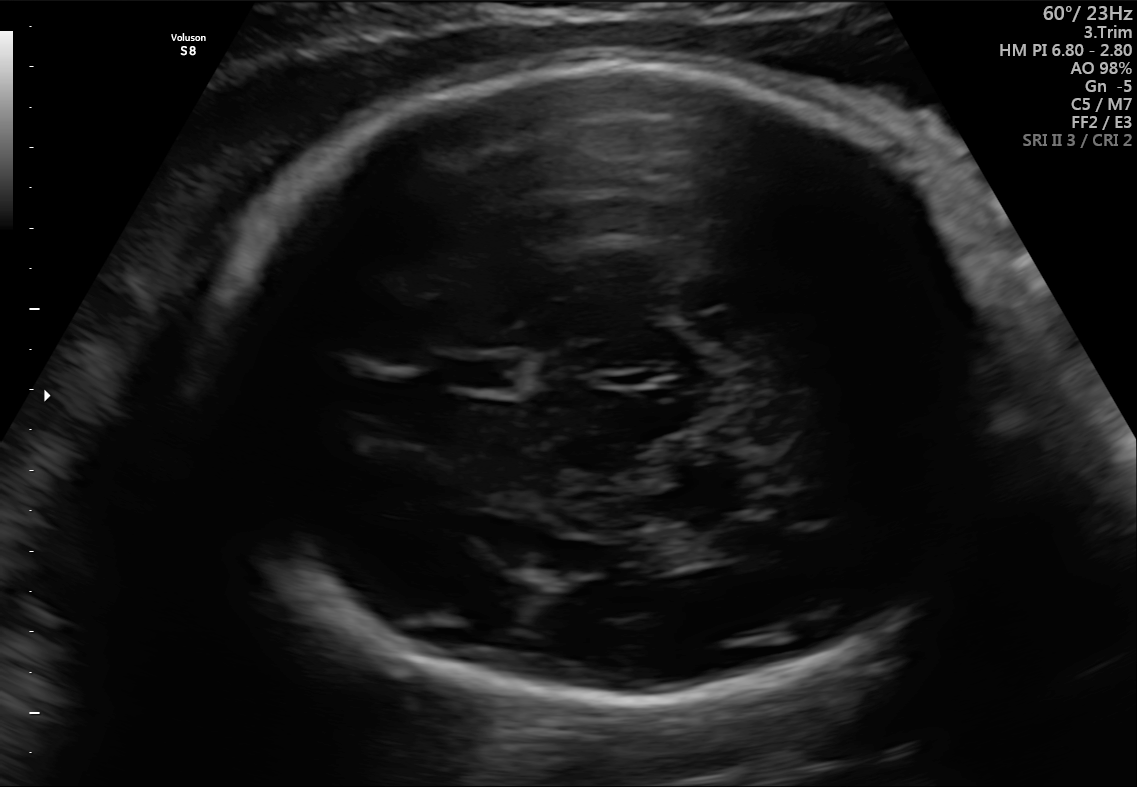
In this fetal brain, trans-thalamic plane, give bounding boxes for the head outline, cavum septum pellucidum (CSP), and lateral ventricle (LV), where visible.

Head: [199,64,1026,706]
CSP: [435,355,523,391]
Lateral ventricle: [671,506,777,571]